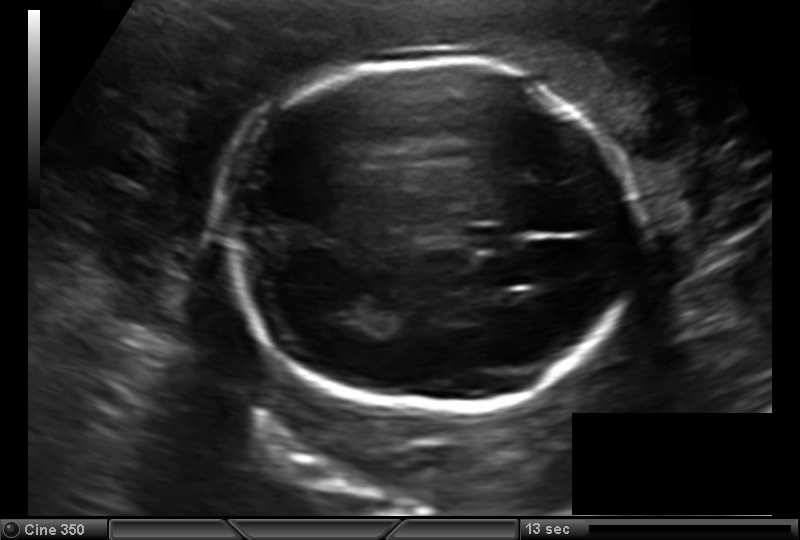
Fetal head ultrasound. Image width: 125.6 mm. Where is the lateral ventricle?

Lateral ventricle bounding box: [325,285,379,329]